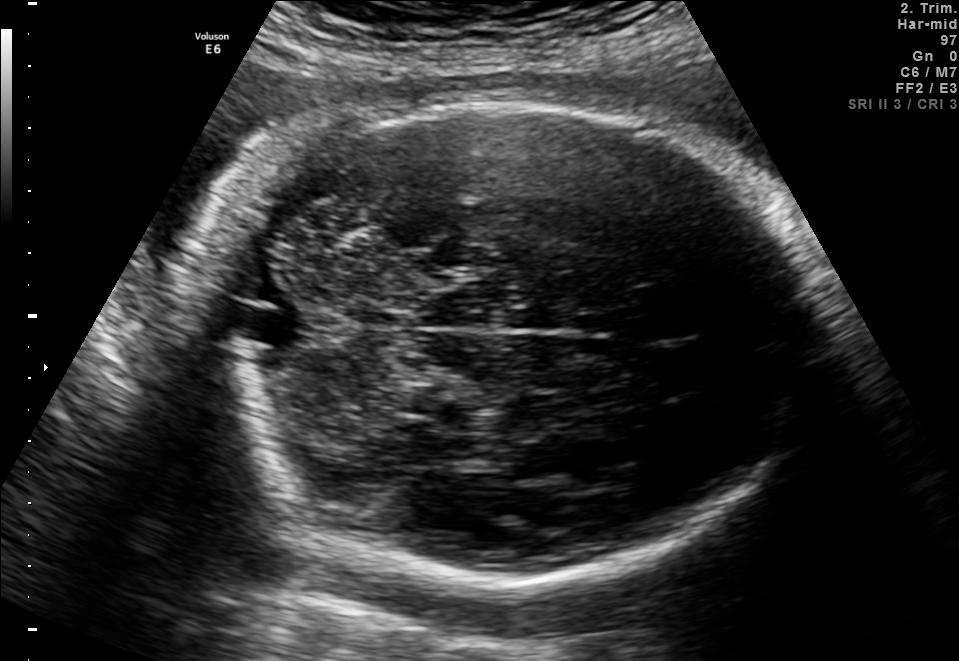
Fetal brain, trans-cerebellum plane. Locate the fetal head and, if visible, the cavum septum pellucidum (CSP) and lateral ventricle (LV). Give bounding boxes as [x1,y1,x2,y2].

Head: [179,99,816,576]